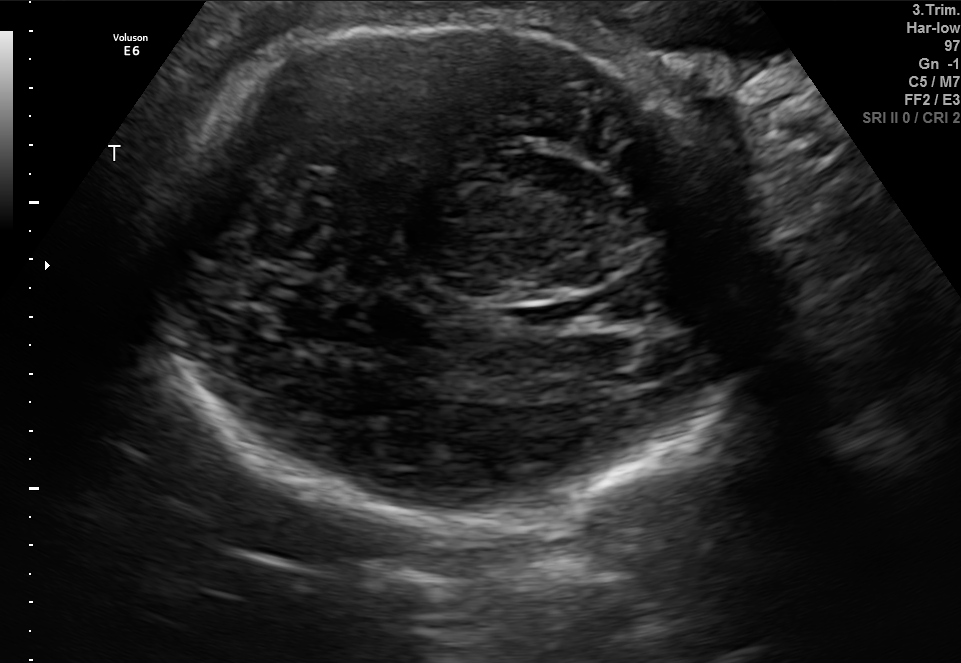
Fetal brain, trans-thalamic plane. Locate the fetal head.

Head: [160,16,751,531]